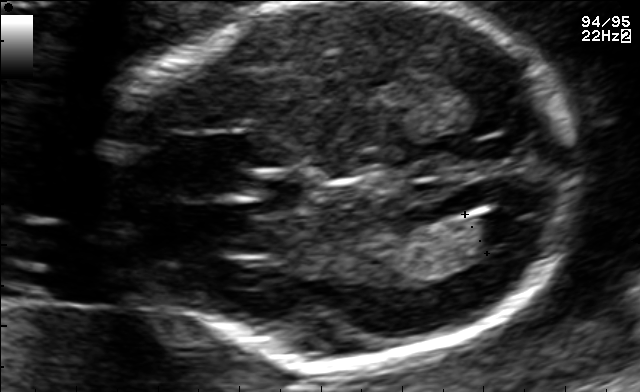
In this fetal brain, trans-ventricular plane, give the bounding box of the fetal head.

[94,1,595,377]